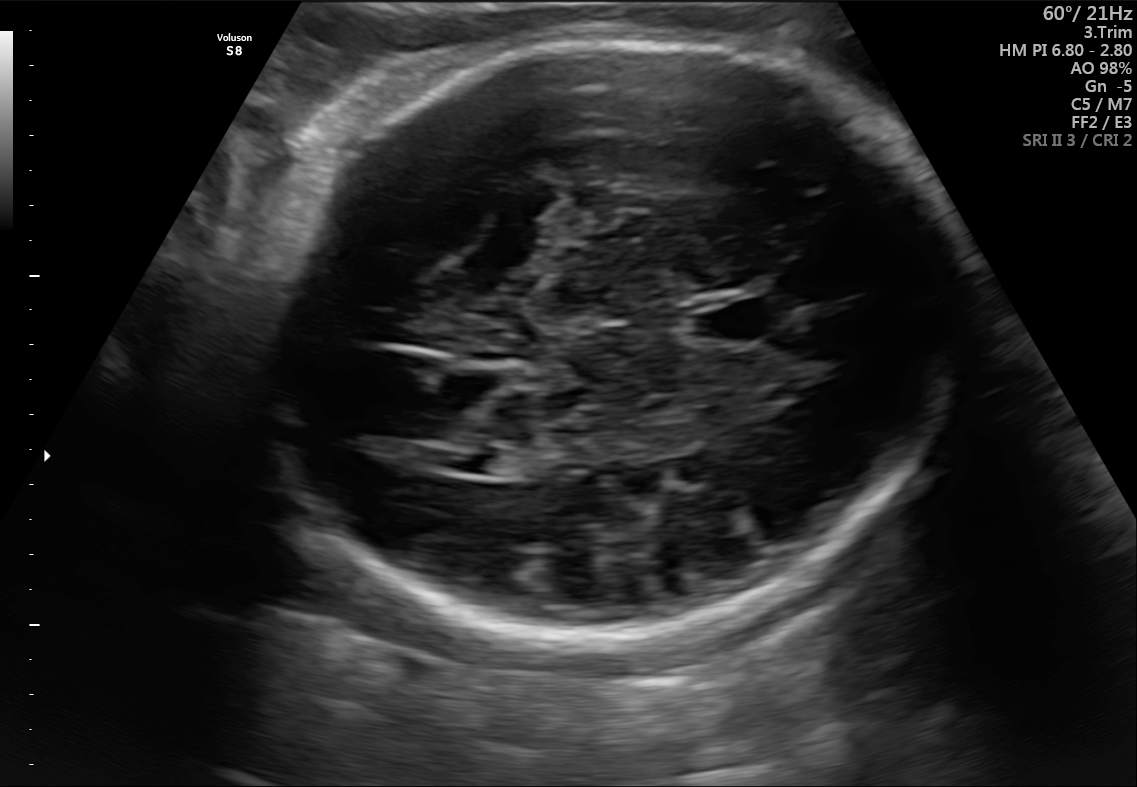
Identify the standard plane in this ultrasound image: fetal abdomen, fetal brain, fetal femur, fetal thorax, maternal cervix, or other. If it's fetal brain and one of the three standard brain planes (trans-thalamic, trans-cerebellum, trans-ventricular), name which.

Fetal brain (trans-ventricular plane)